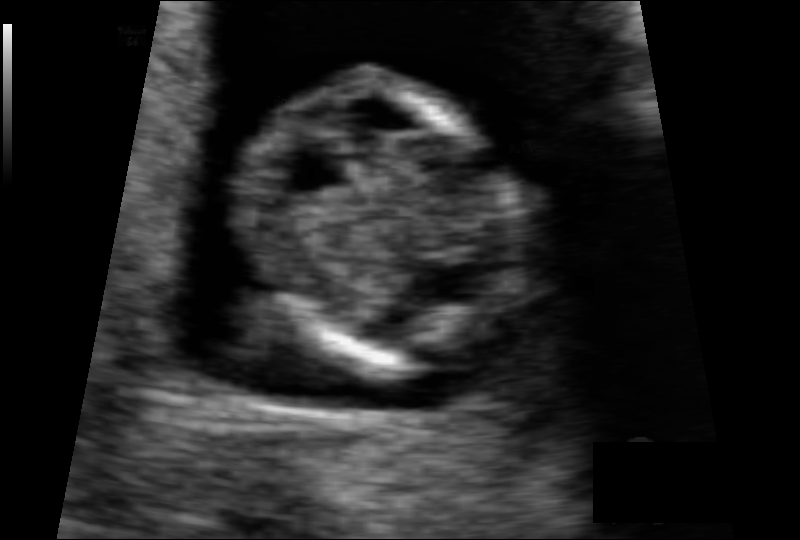
Measure the fetal head circumference shown in this ultrasound image. Image width: 59.9 mm.

Head circumference: 70.1 mm.